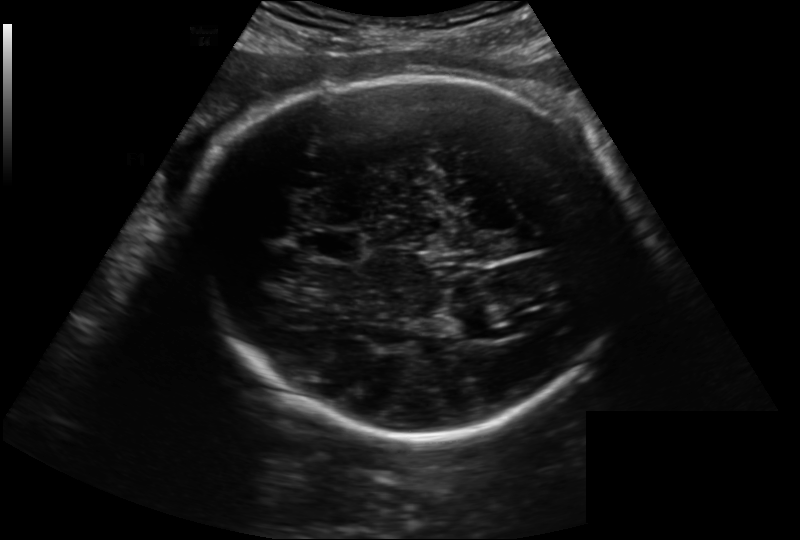
Fetal head ultrasound. Image width: 177.3 mm. Locate the fetal head.

Head: [182,76,633,433]